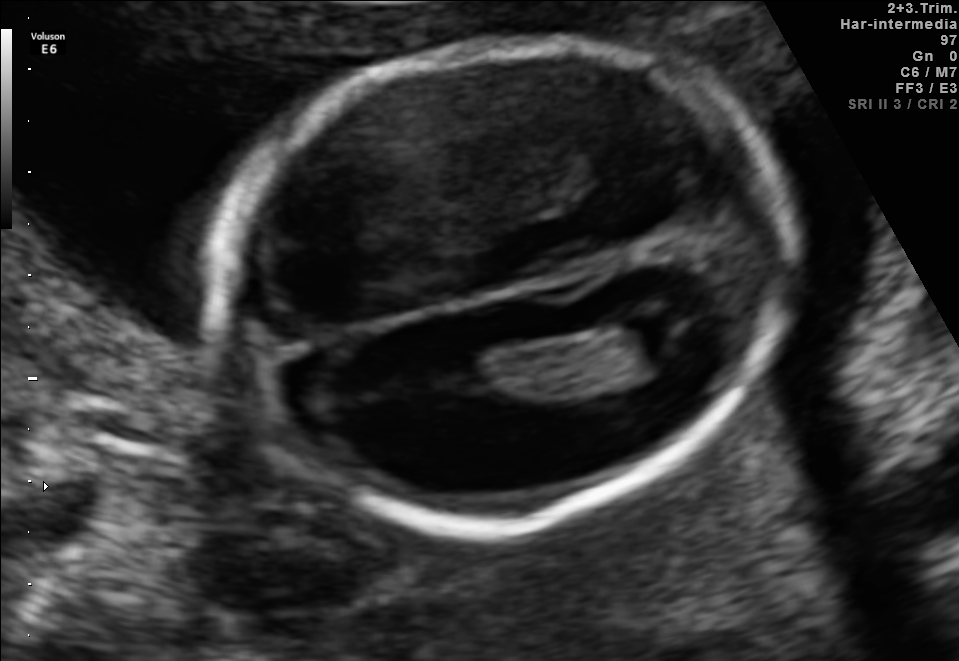
Fetal brain, trans-ventricular plane. Locate the fetal head.

Head: [206,26,807,541]